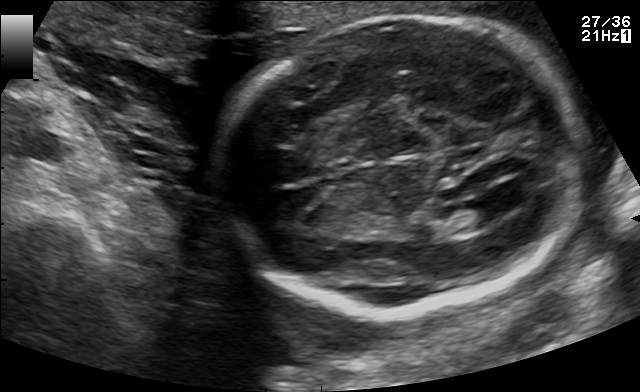
Fetal brain, trans-ventricular plane. Locate the cavum septum pellucidum.

CSP: [313,161,359,189]